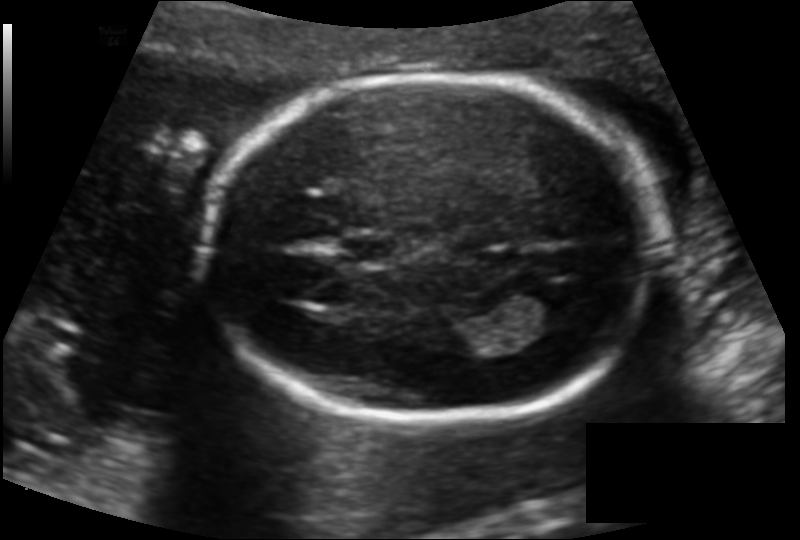
Fetal head ultrasound. Image width: 104.1 mm. Where is the fetal head?

Head bounding box: [205,76,653,420]